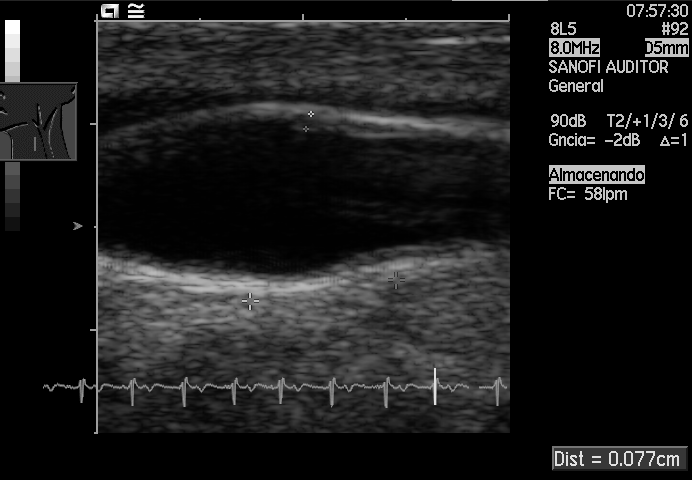
Classify this ultrasound image as one of these — fetal abdomen, fetal brain, fetal femur, fetal thorax, maternal cervix, or other. If it's fetal brain and one of the three standard brain planes (trans-thalamic, trans-cerebellum, trans-ventricular), name which.

Other